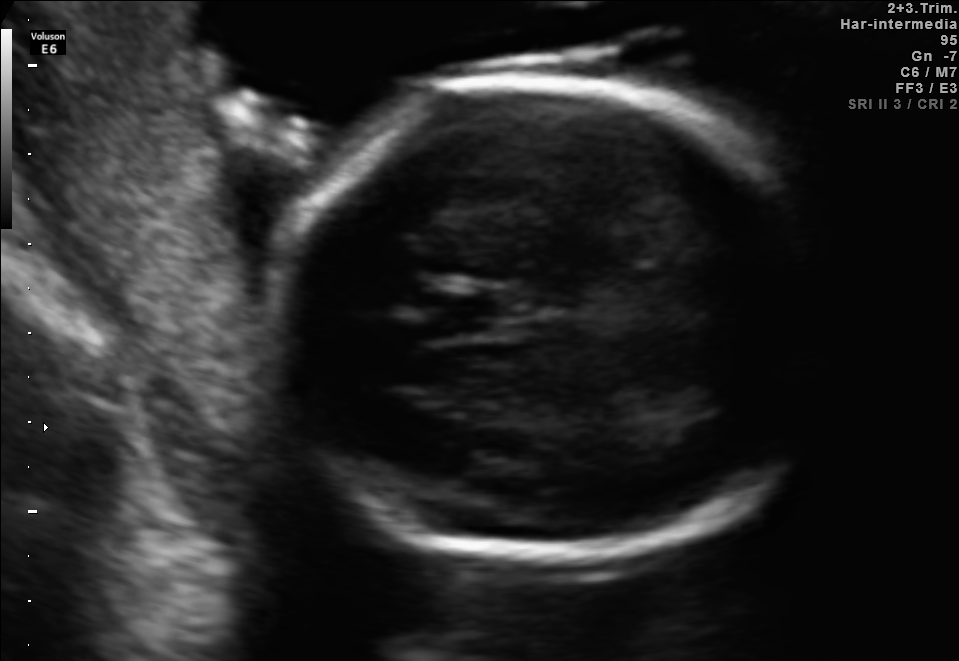
Fetal brain, trans-thalamic plane. Locate the fetal head and, if visible, the cavum septum pellucidum (CSP) and lateral ventricle (LV). Give bounding boxes as [x1,y1,x2,y2].

Head: [275,73,822,556]
CSP: [427,290,503,337]